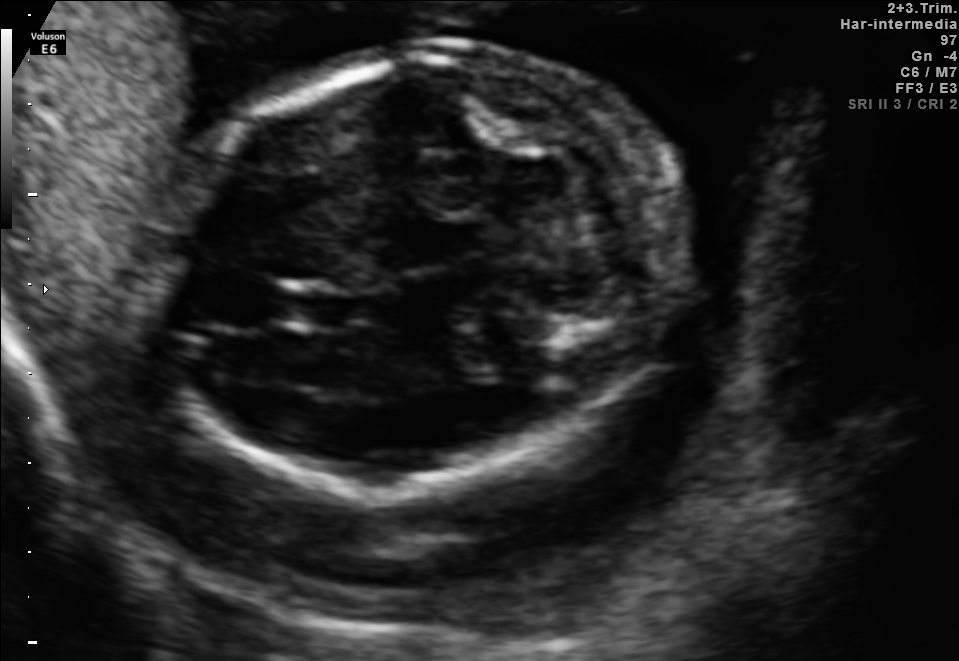
Fetal brain, trans-cerebellum plane. Give [x1,y1,x2,y2] bounding boxes for each visible structure among: fetal head, CSP, LV.

Head: [146,54,685,485]
CSP: [278,283,352,331]